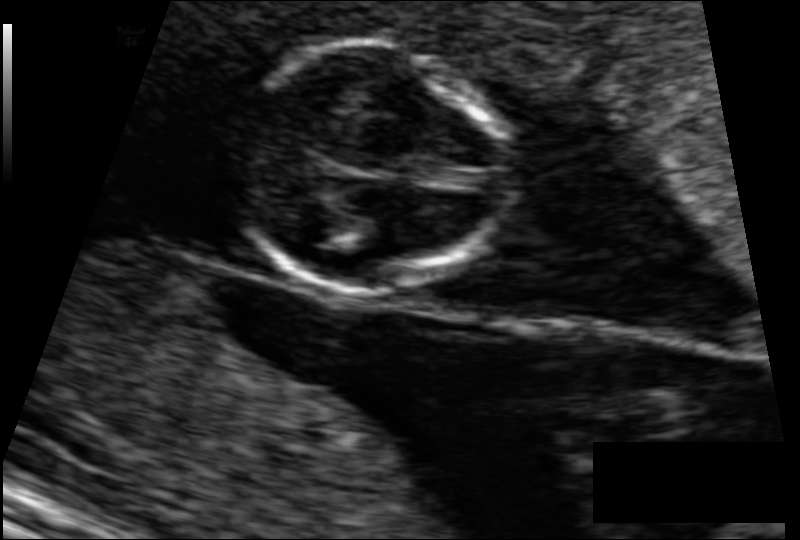
Fetal head ultrasound. Image width: 66.3 mm. Locate the fetal head and, if visible, the cavum septum pellucidum (CSP) and lateral ventricle (LV). Give bounding boxes as [x1,y1,x2,y2].

Head: [232,42,510,292]